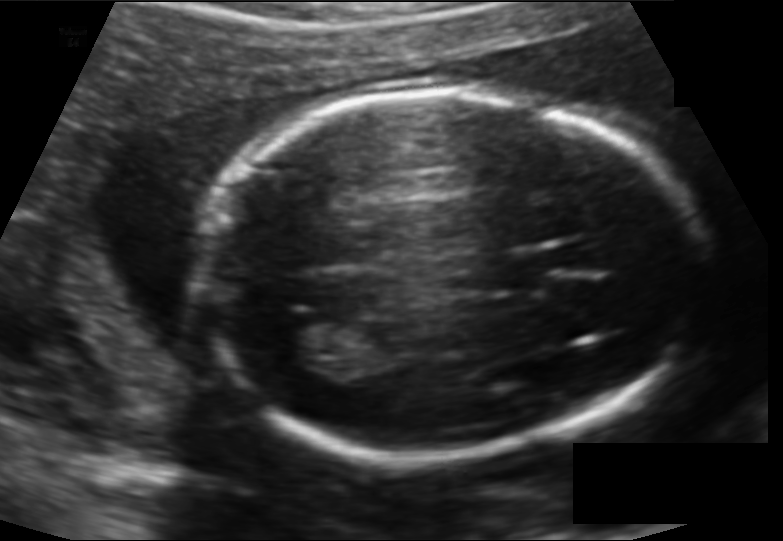
Estimate the fetal head circumference from this 2D ultrasound. Image width: 100.2 mm.

Head circumference: 182.9 mm.